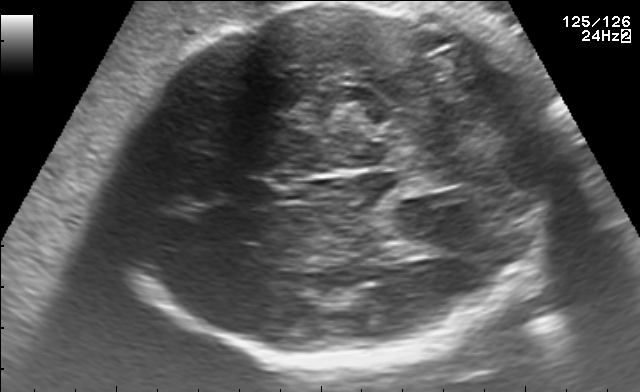
Fetal brain, trans-thalamic plane. Locate the fetal head.

Head: [113,2,578,366]